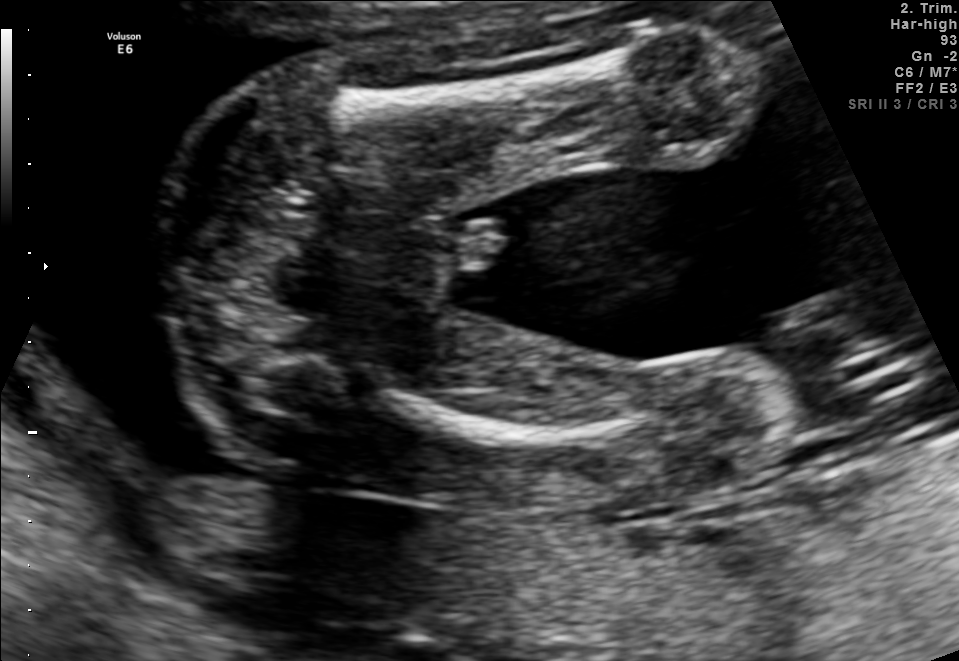
Classify this ultrasound image as one of these — fetal abdomen, fetal brain, fetal femur, fetal thorax, maternal cervix, or other. If it's fetal brain and one of the three standard brain planes (trans-thalamic, trans-cerebellum, trans-ventricular), name which.

Fetal femur